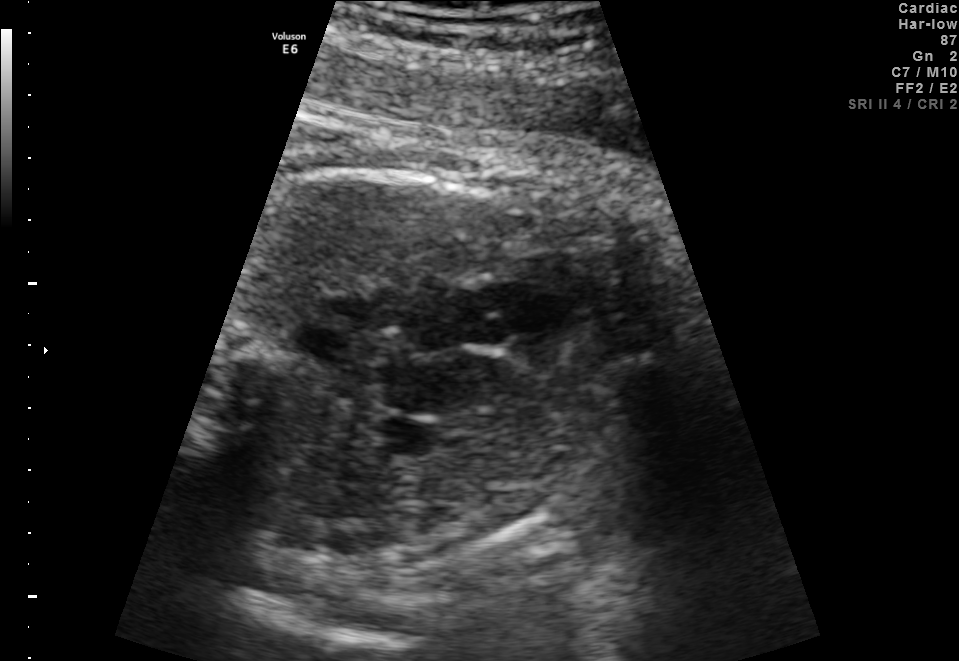
Which standard ultrasound plane is shown: fetal abdomen, fetal brain, fetal femur, fetal thorax, maternal cervix, or other? If it's fetal brain and one of the three standard brain planes (trans-thalamic, trans-cerebellum, trans-ventricular), name which.

Other